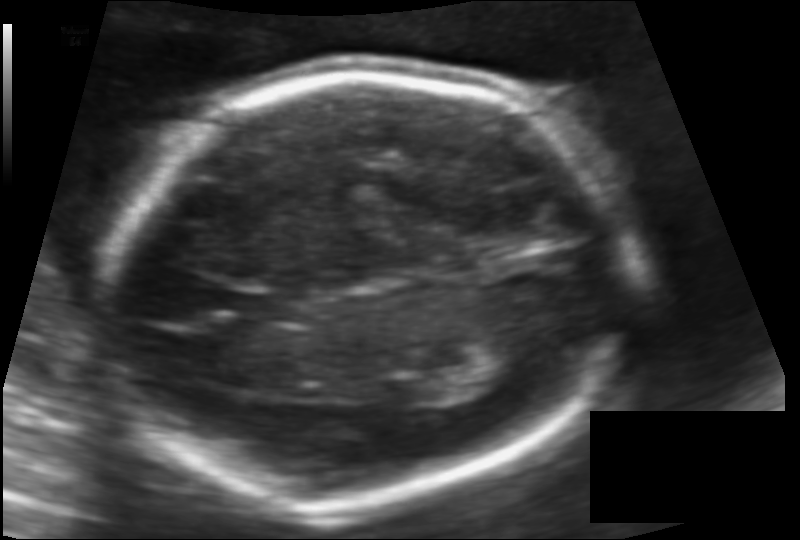
Estimate the fetal head circumference from this 2D ultrasound.

Head circumference: 181.8 mm (image width 93.5 mm).